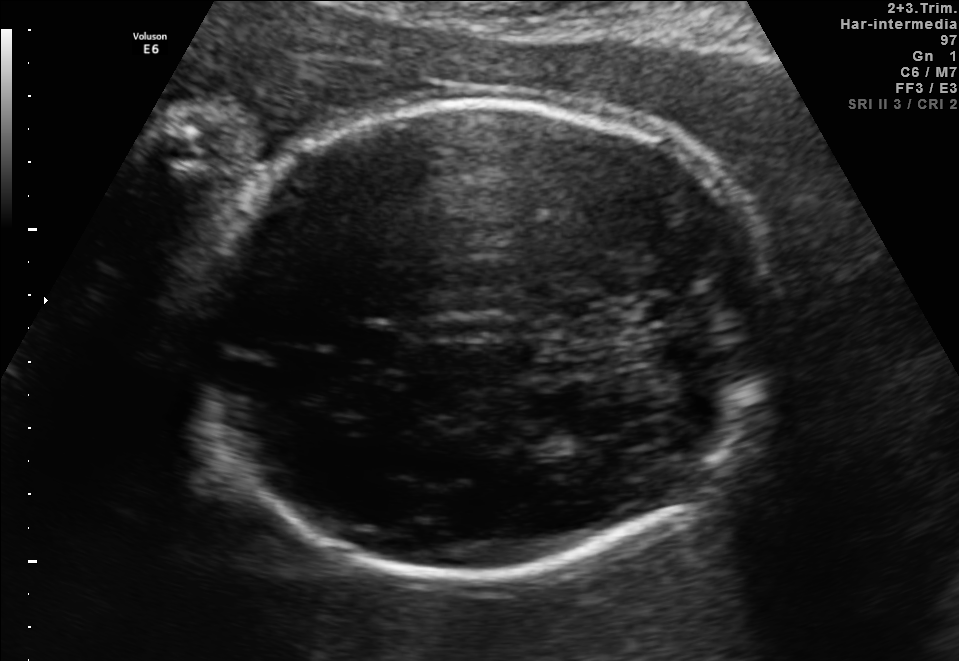
Fetal brain, trans-thalamic plane. Locate the fetal head and, if visible, the cavum septum pellucidum (CSP) and lateral ventricle (LV). Give bounding boxes as [x1,y1,x2,y2].

Head: [187,100,776,583]
CSP: [340,325,401,357]